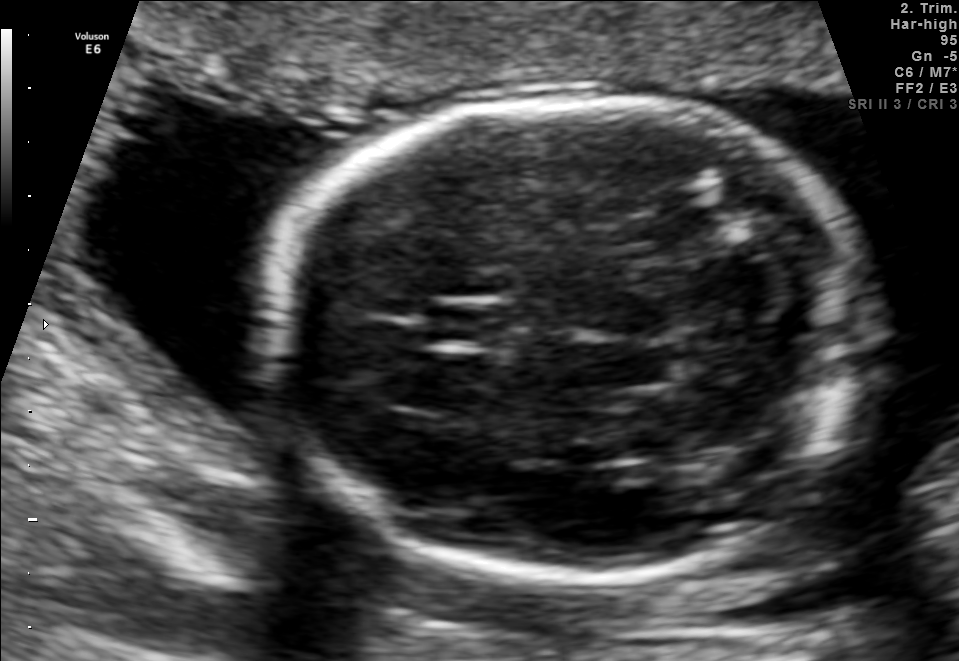
Fetal brain, trans-cerebellum plane. Locate the fetal head.

Head: [268,101,867,576]